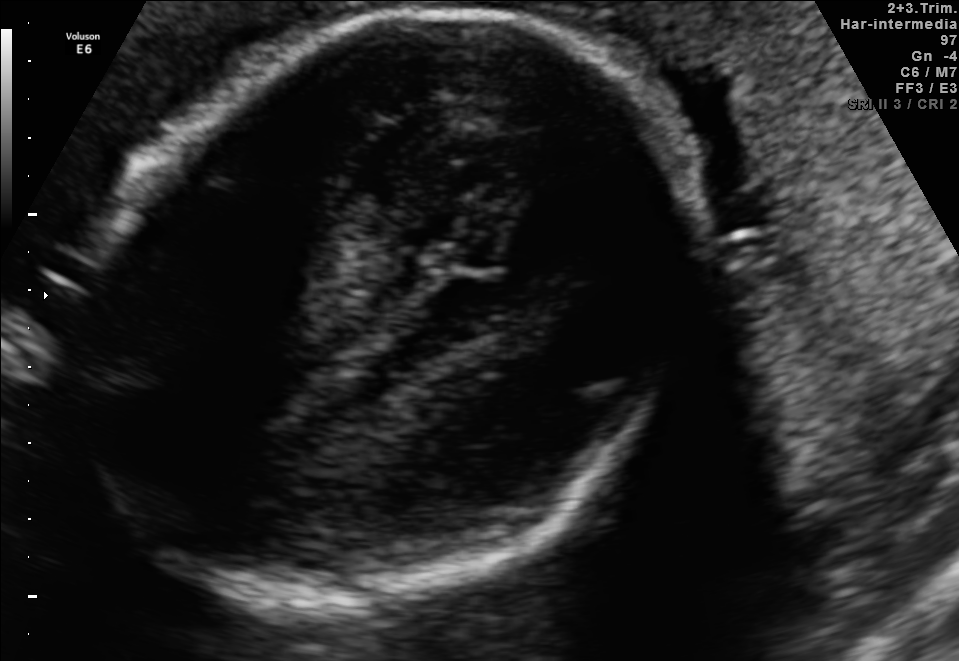
Fetal brain, trans-thalamic plane. Locate the fetal head.

Head: [80,9,683,612]